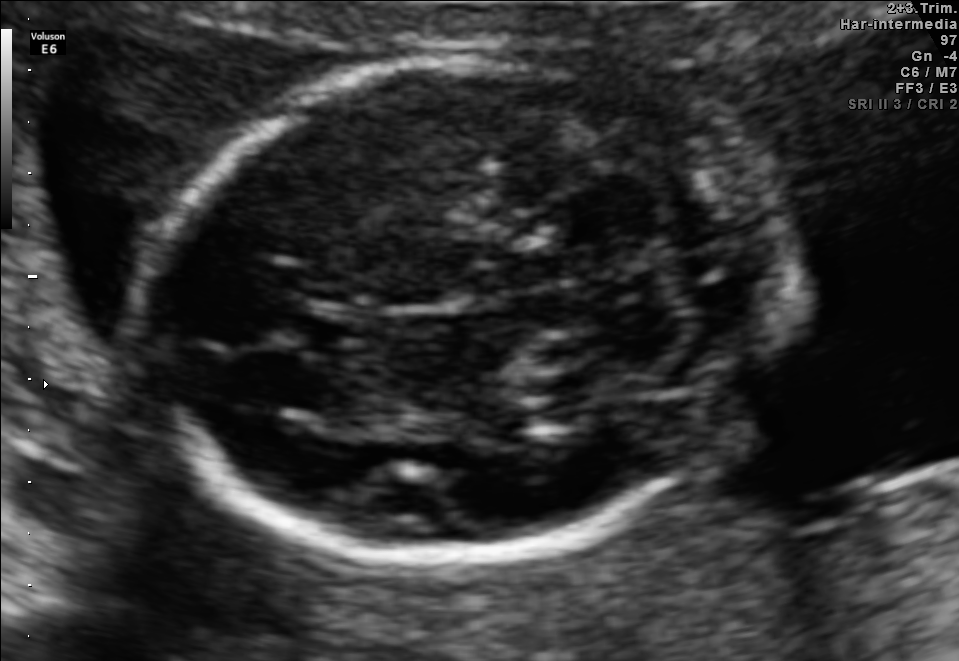
In this fetal brain, trans-cerebellum plane, give the bounding box of the cavum septum pellucidum.

[284,304,374,365]